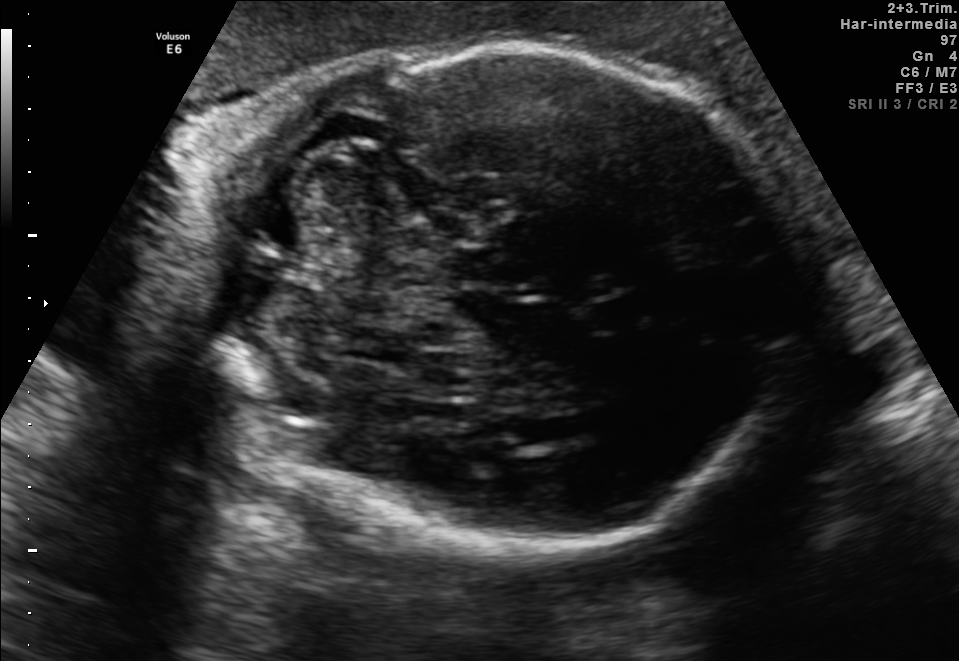
Fetal brain, trans-cerebellum plane. Locate the fetal head.

Head: [200,48,797,551]